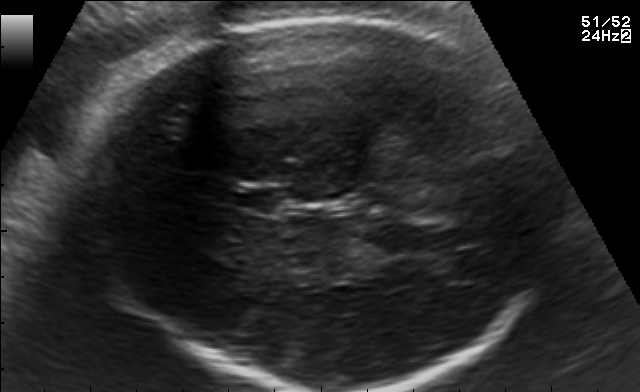
Fetal brain, trans-thalamic plane. Where is the fetal head?

Head bounding box: [86,13,553,390]